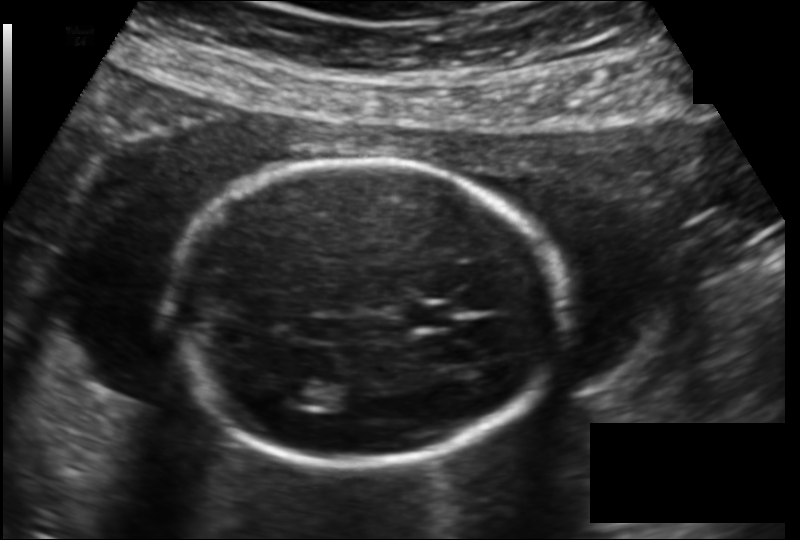
Estimate the fetal head circumference from this 2D ultrasound.

Head circumference: 171.3 mm (image width 119.1 mm).